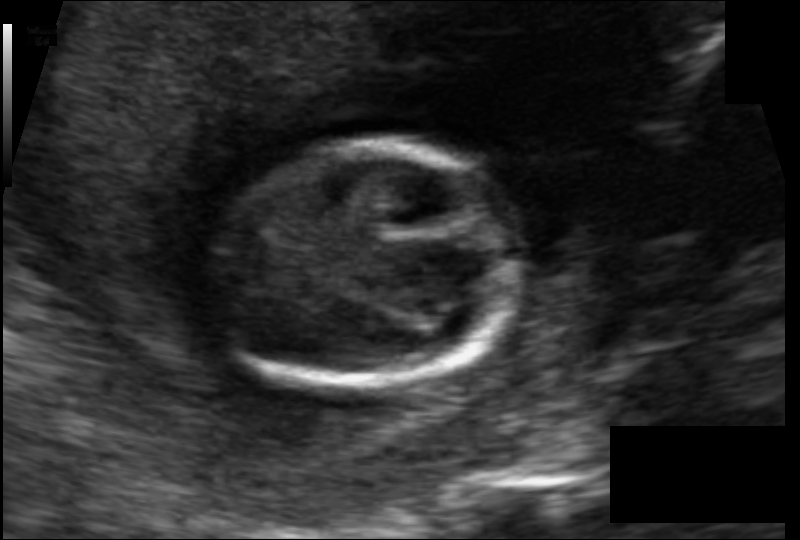
Fetal head ultrasound. Image width: 70.6 mm. Where is the fetal head?

Head bounding box: [213,146,514,386]